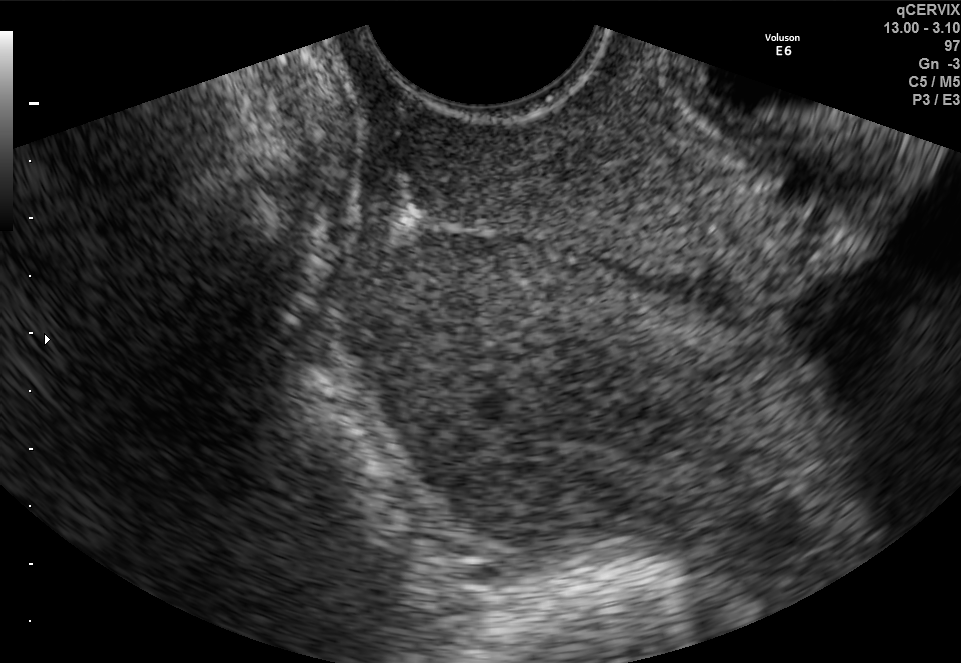
Identify the standard plane in this ultrasound image: fetal abdomen, fetal brain, fetal femur, fetal thorax, maternal cervix, or other. If it's fetal brain and one of the three standard brain planes (trans-thalamic, trans-cerebellum, trans-ventricular), name which.

Maternal cervix